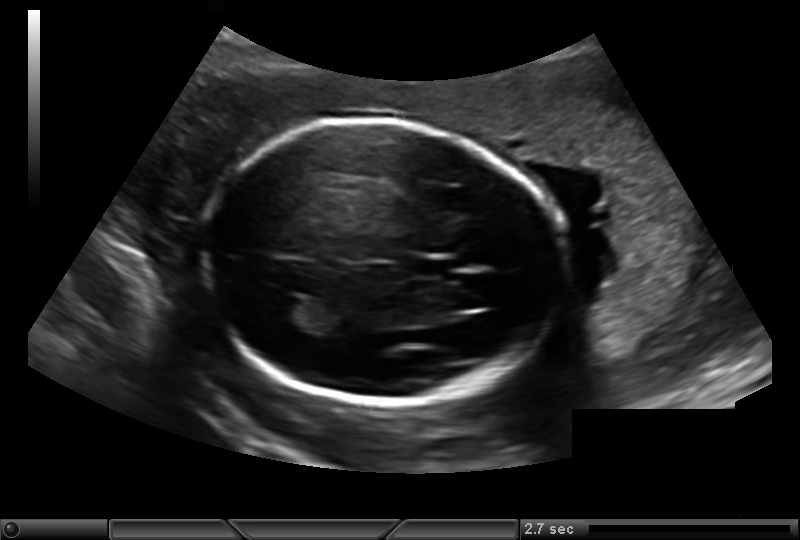
Measure the fetal head circumference shown in this ultrasound image. Image width: 154.2 mm.

Head circumference: 202.7 mm.